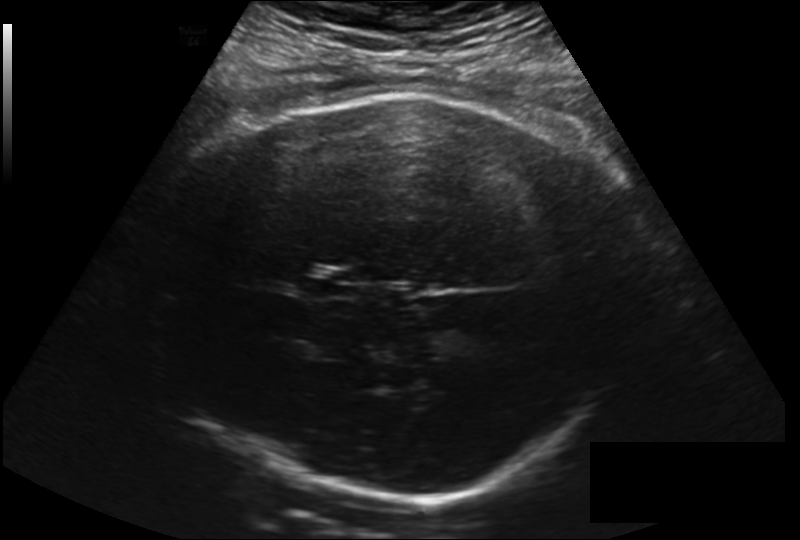
Estimate the fetal head circumference from this 2D ultrasound. Image width: 179.8 mm.

Head circumference: 327.9 mm.